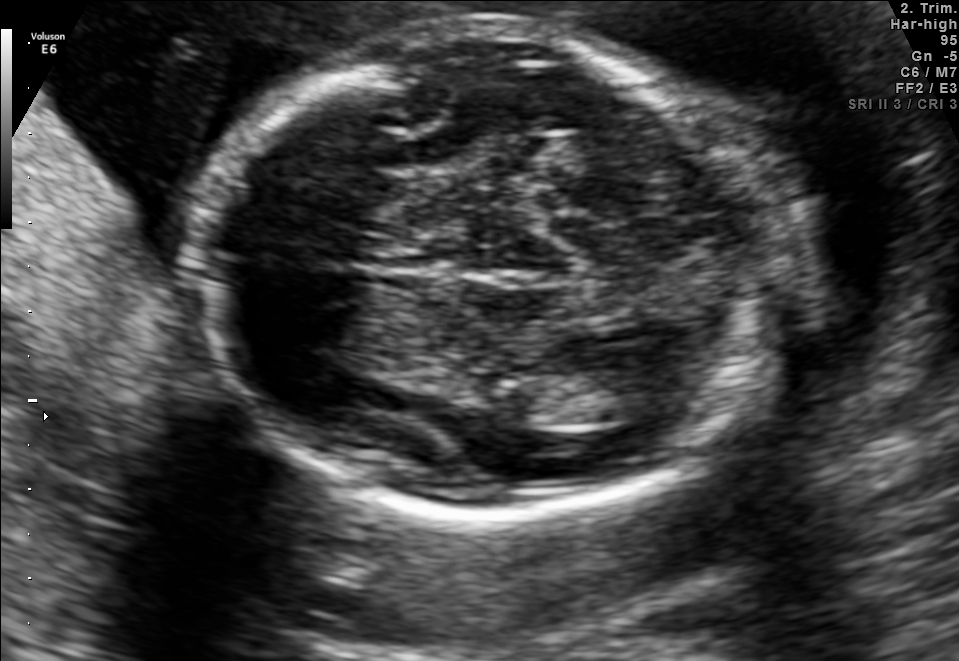
Fetal brain, trans-thalamic plane. Give [x1,y1,x2,y2] bounding boxes for each visible structure among: fetal head, CSP, LV.

Head: [198,29,787,512]
Lateral ventricle: [559,363,678,431]